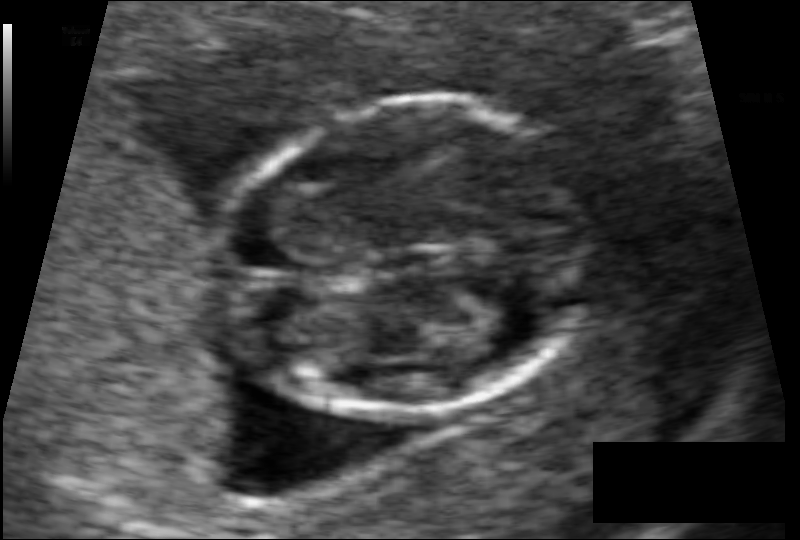
In this fetal head ultrasound, give bounding boxes for the head outline, cavum septum pellucidum (CSP), and lateral ventricle (LV), where visible. Image width: 48.9 mm.

Head: [213,104,596,418]